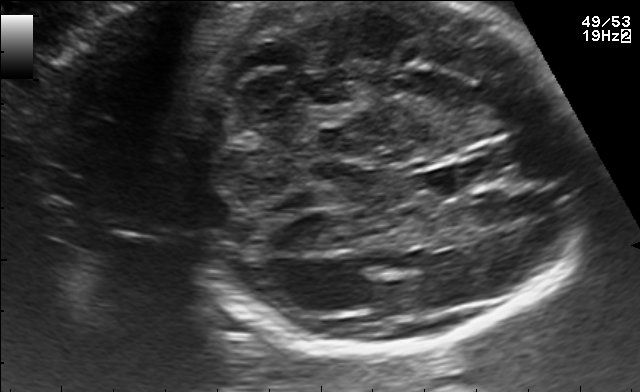
In this fetal brain, trans-cerebellum plane, give the bounding box of the fetal head.

[176,1,581,352]